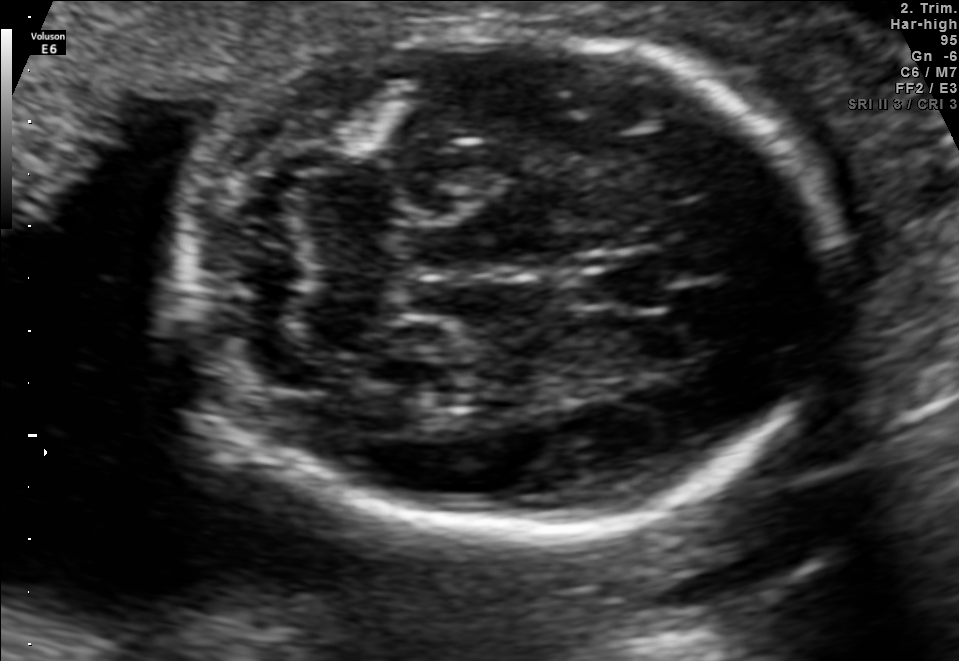
Fetal brain, trans-cerebellum plane. Where is the fetal head?

Head bounding box: [182,25,835,536]